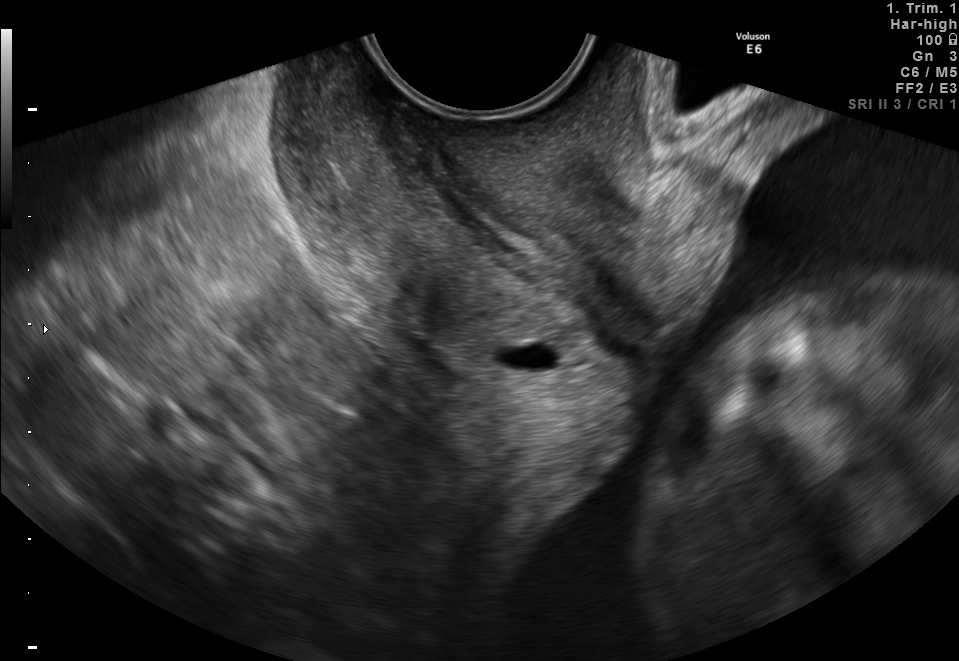
Identify the standard plane in this ultrasound image: fetal abdomen, fetal brain, fetal femur, fetal thorax, maternal cervix, or other. If it's fetal brain and one of the three standard brain planes (trans-thalamic, trans-cerebellum, trans-ventricular), name which.

Maternal cervix